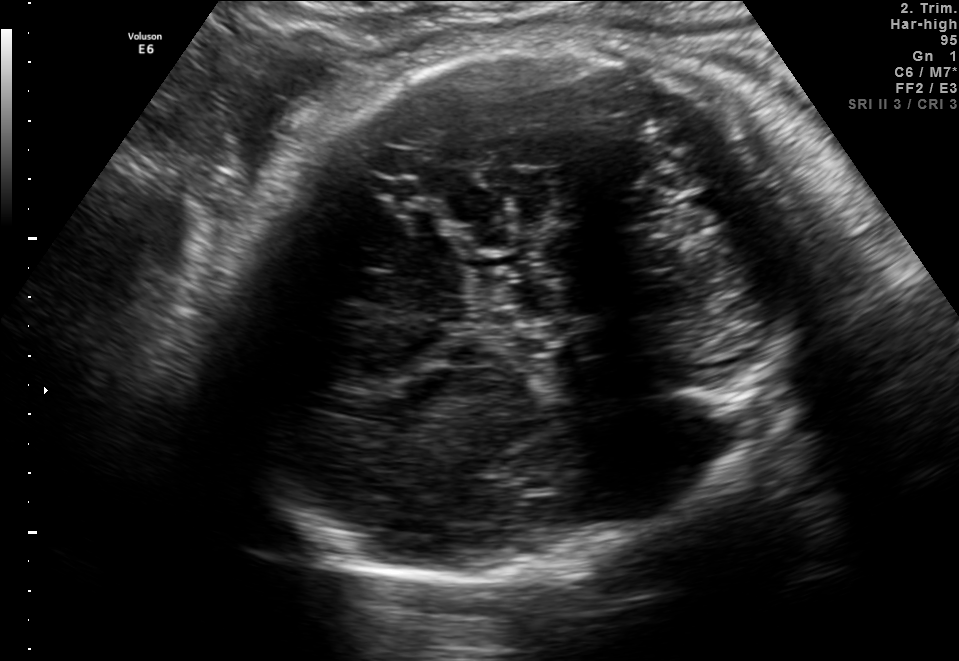
Fetal brain, trans-thalamic plane. Give [x1,y1,x2,y2] bounding boxes for each visible structure among: fetal head, CSP, LV.

Head: [214,42,801,583]